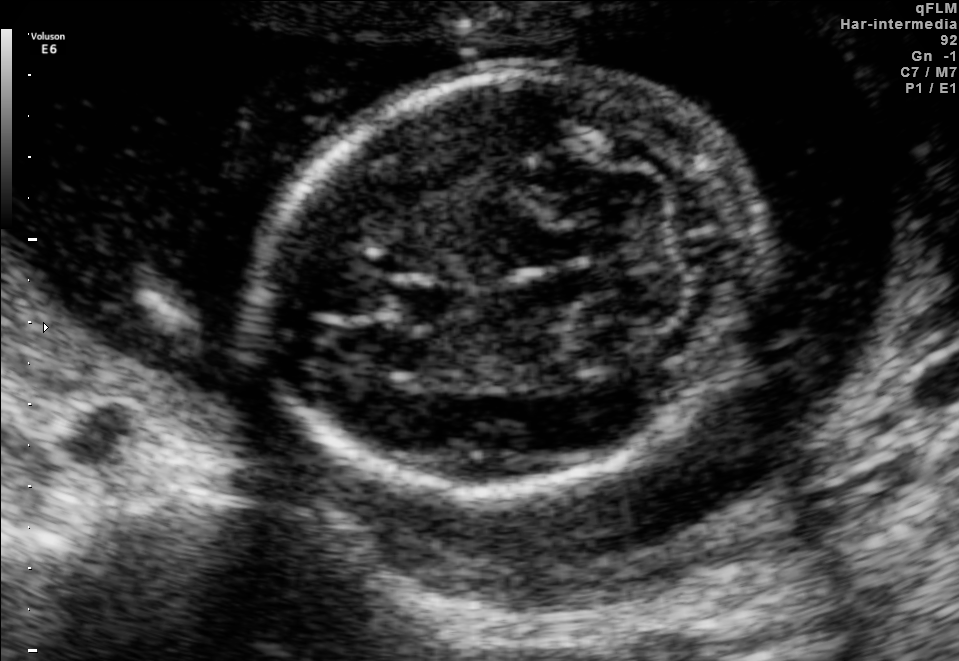
Fetal brain, trans-cerebellum plane. Give [x1,y1,x2,y2] bounding boxes for each visible structure among: fetal head, CSP, LV.

Head: [264,66,755,497]
CSP: [395,279,469,325]